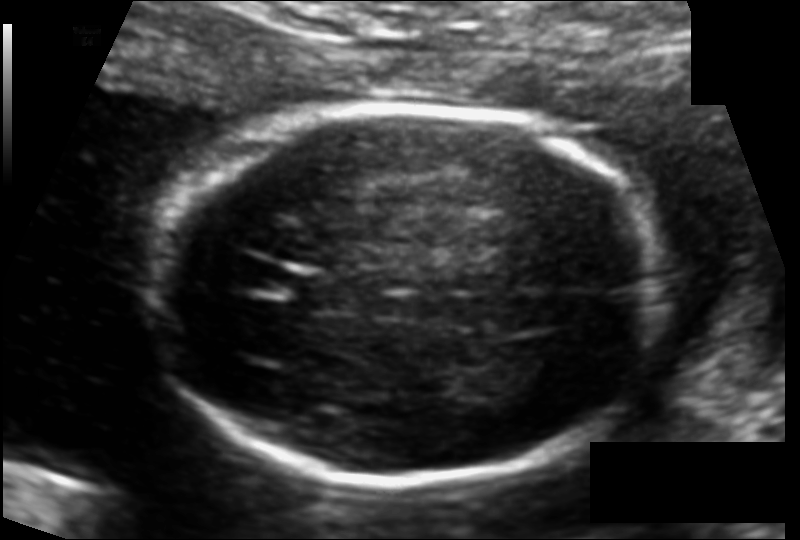
Fetal head ultrasound. Image width: 92.3 mm. Locate the fetal head.

Head: [157,109,658,483]